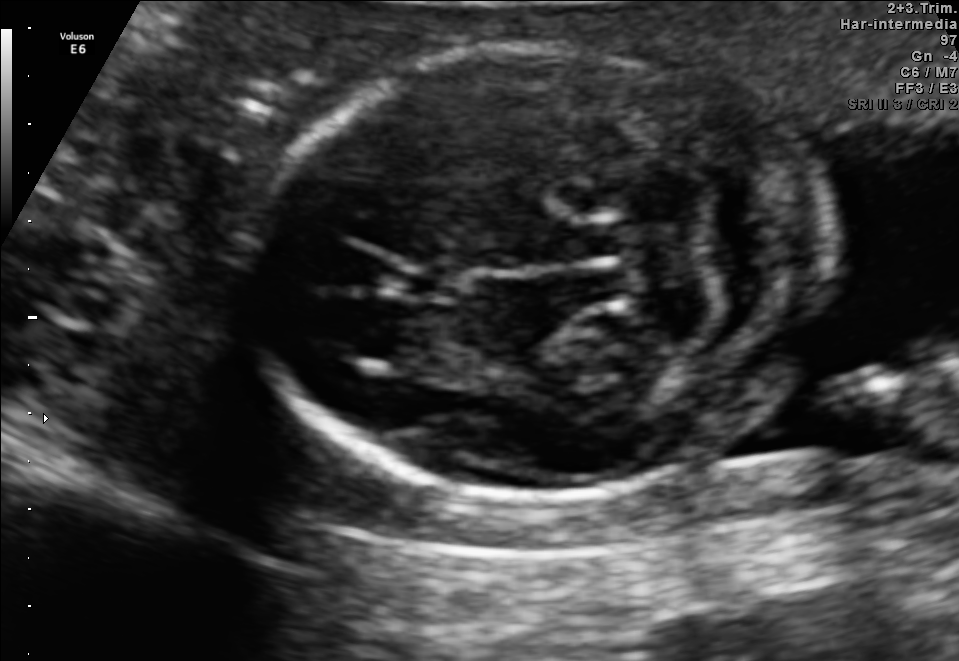
Fetal brain, trans-cerebellum plane. Where is the fetal head?

Head bounding box: [252,46,825,497]